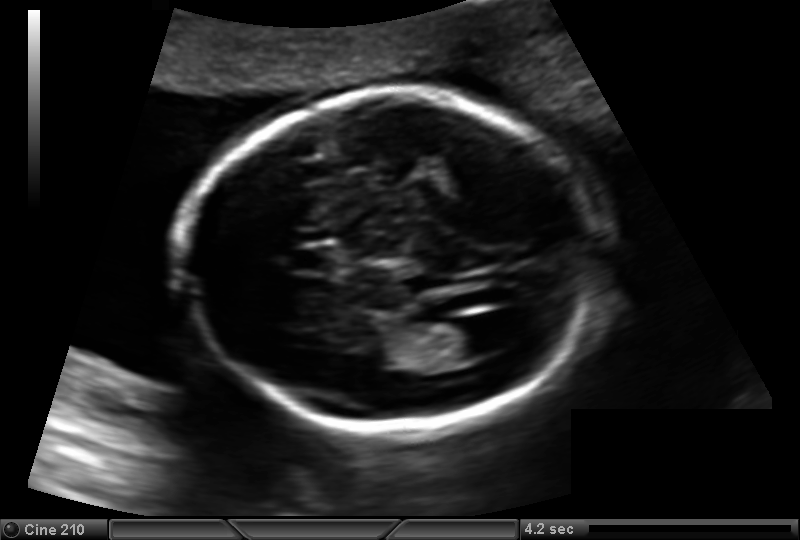
Fetal head ultrasound. Image width: 109.7 mm. Locate the fetal head and, if visible, the cavum septum pellucidum (CSP) and lateral ventricle (LV). Give bounding boxes as [x1,y1,x2,y2].

Head: [186,90,599,431]
CSP: [292,246,334,273]
Lateral ventricle: [426,314,504,366]